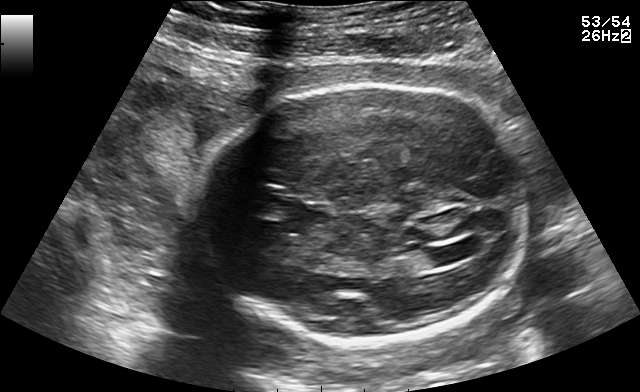
Fetal brain, trans-ventricular plane. Give [x1,y1,x2,y2] bounding boxes for each visible structure among: fetal head, CSP, LV.

Head: [196,77,537,349]
Lateral ventricle: [428,239,473,268]